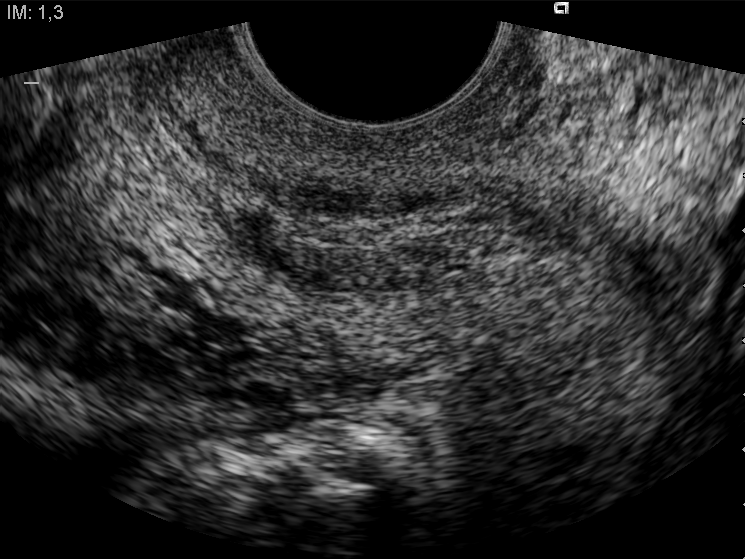
Classify this ultrasound image as one of these — fetal abdomen, fetal brain, fetal femur, fetal thorax, maternal cervix, or other. If it's fetal brain and one of the three standard brain planes (trans-thalamic, trans-cerebellum, trans-ventricular), name which.

Maternal cervix